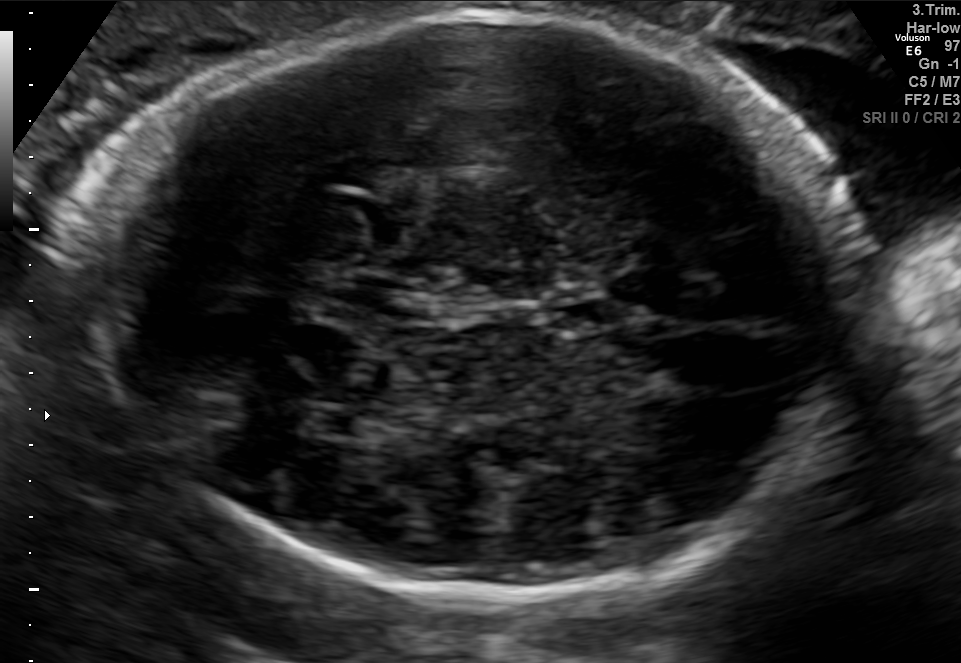
In this fetal brain, trans-thalamic plane, give the bounding box of the lateral ventricle.

[298,401,381,441]